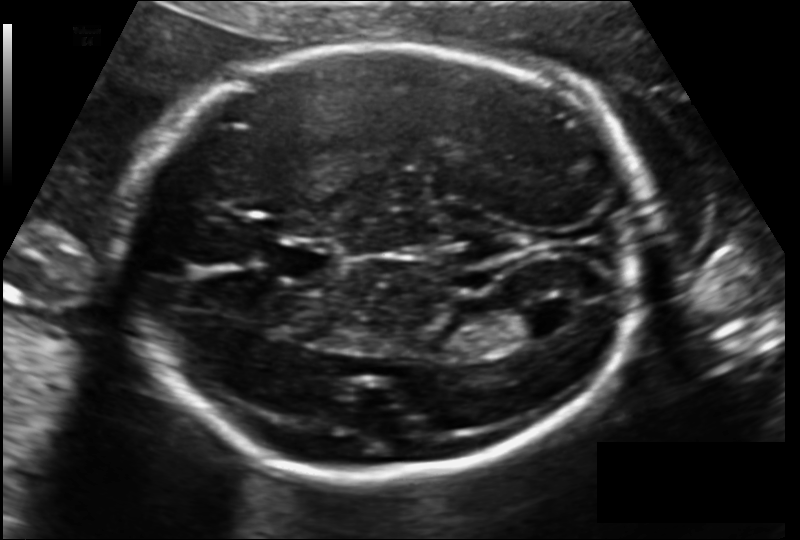
Fetal head ultrasound. Image width: 118.5 mm. Locate the fetal head and, if visible, the cavum septum pellucidum (CSP) and lateral ventricle (LV). Give bounding boxes as [x1,y1,x2,y2].

Head: [127,45,647,474]
CSP: [274,244,340,281]
Lateral ventricle: [496,298,563,346]